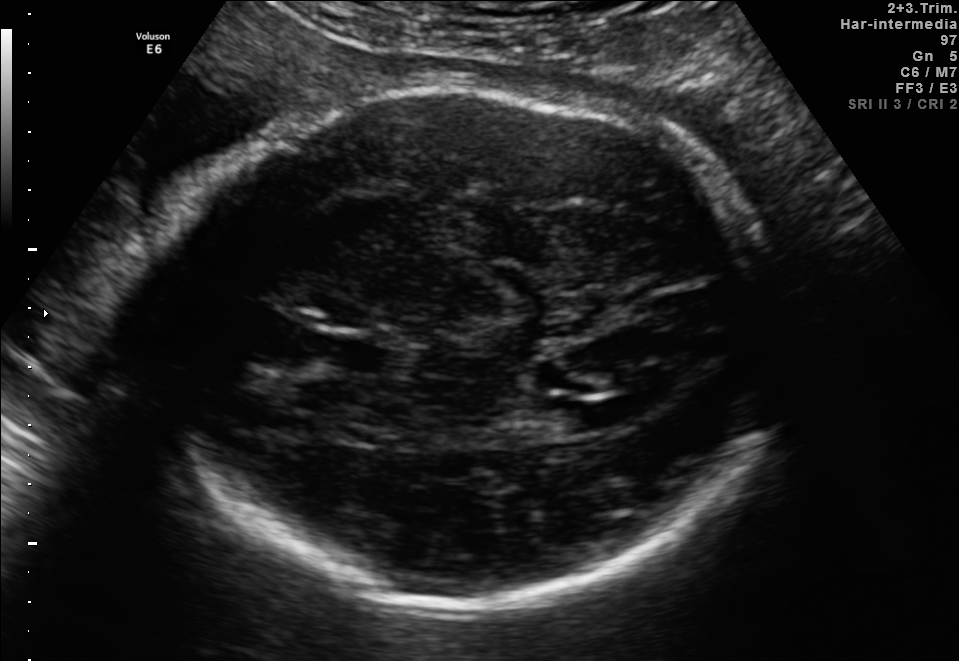
Fetal brain, trans-ventricular plane. Where is the cavum septum pellucidum?

CSP bounding box: [304,332,367,372]